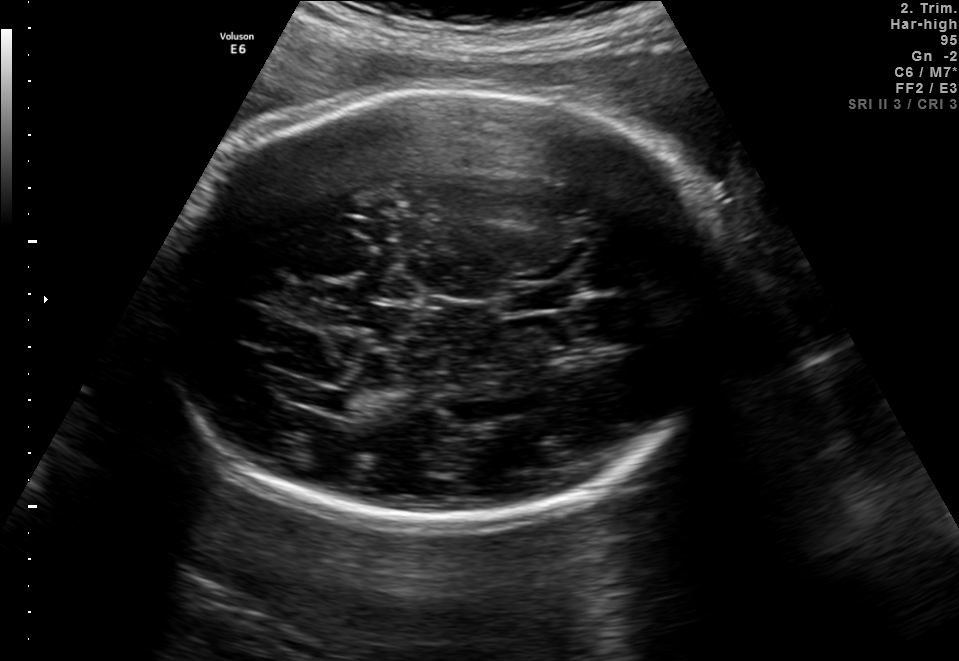
In this fetal brain, trans-thalamic plane, give the bounding box of the fetal head.

[160,89,731,524]